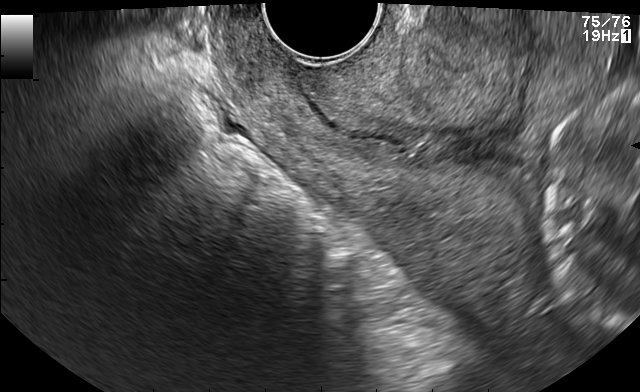
This is a 2D ultrasound frame. Does it show fetal abdomen, fetal brain, fetal femur, fetal thorax, maternal cervix, or other? If it's fetal brain and one of the three standard brain planes (trans-thalamic, trans-cerebellum, trans-ventricular), name which.

Maternal cervix